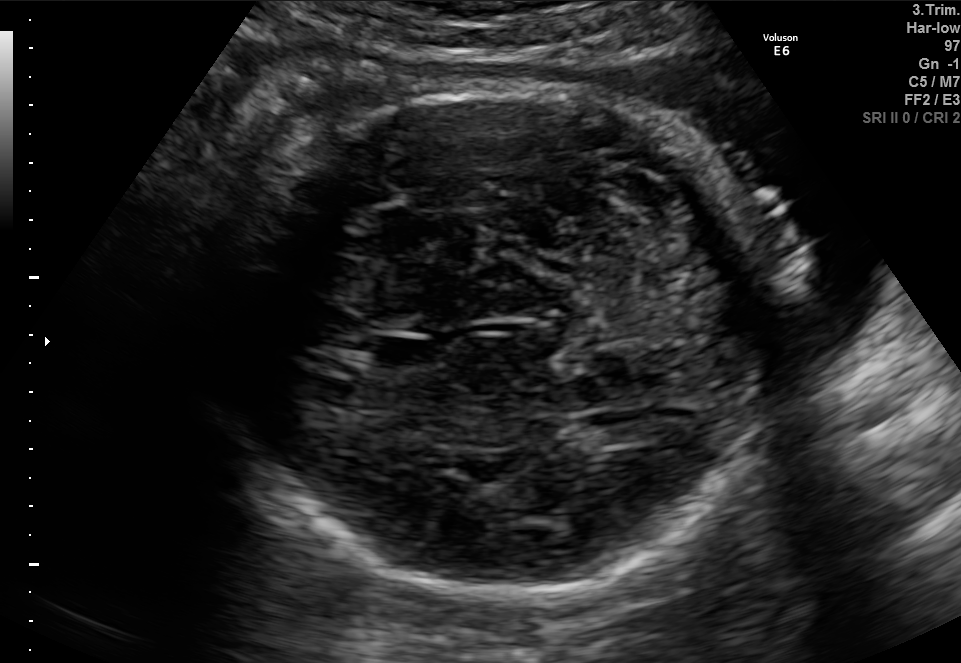
Fetal brain, trans-cerebellum plane. Locate the fetal head and, if visible, the cavum septum pellucidum (CSP) and lateral ventricle (LV). Give bounding boxes as [x1,y1,x2,y2].

Head: [209,87,780,590]
CSP: [373,333,438,371]